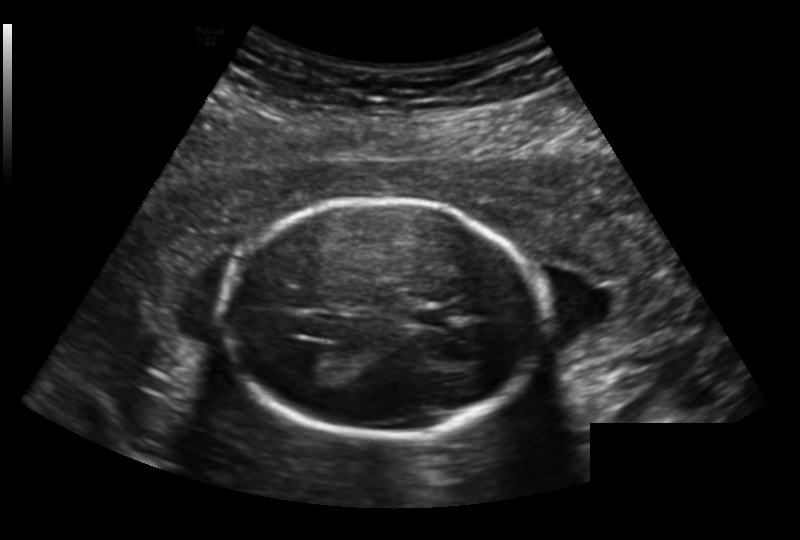
In this fetal head ultrasound, give the bounding box of the cavum septum pellucidum. Image width: 152.4 mm.

[412,306,452,328]